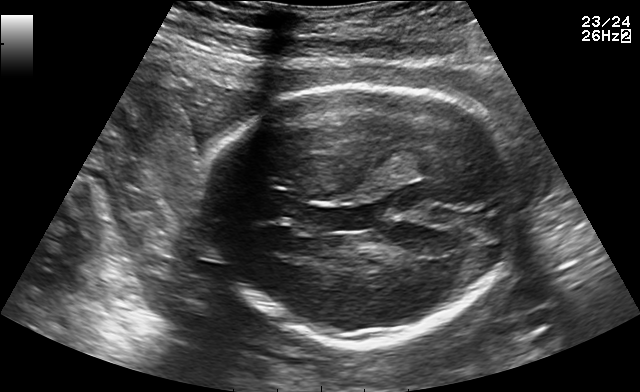
Fetal brain, trans-thalamic plane. Give [x1,y1,x2,y2] bounding boxes for each visible structure among: fetal head, CSP, LV.

Head: [198,85,521,350]